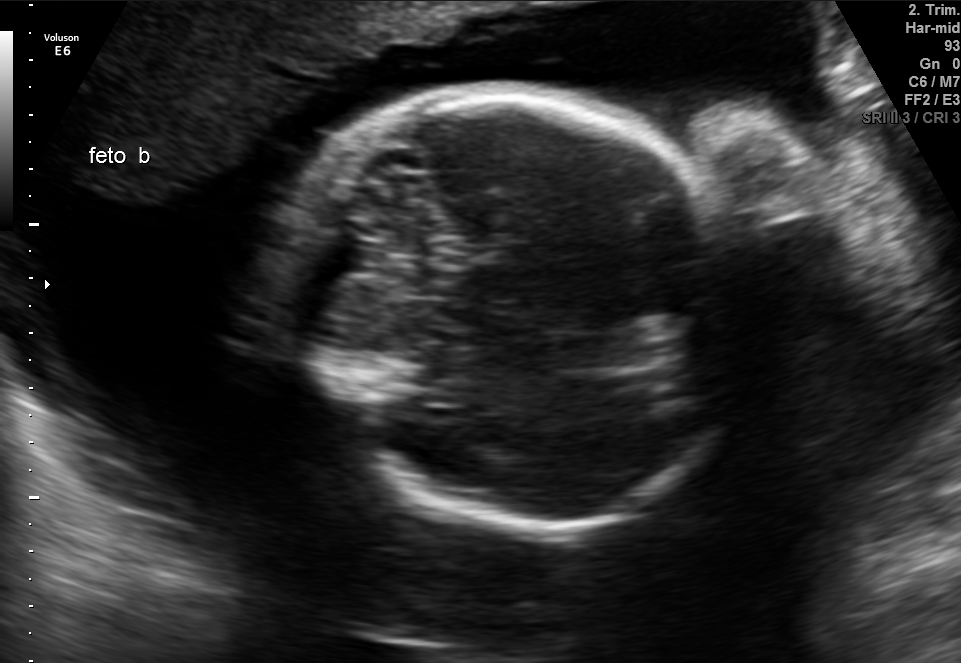
Fetal brain, trans-cerebellum plane. Locate the fetal head and, if visible, the cavum septum pellucidum (CSP) and lateral ventricle (LV). Give bounding boxes as [x1,y1,x2,y2].

Head: [286,88,750,527]